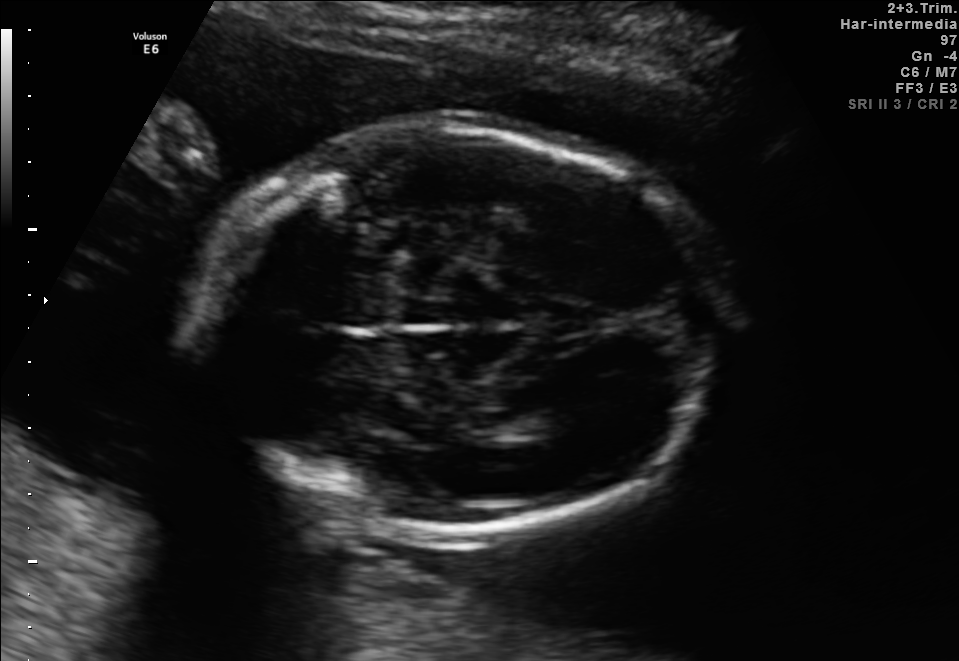
Fetal brain, trans-thalamic plane. Where is the lateral ventricle?

Lateral ventricle bounding box: [500,405,577,439]